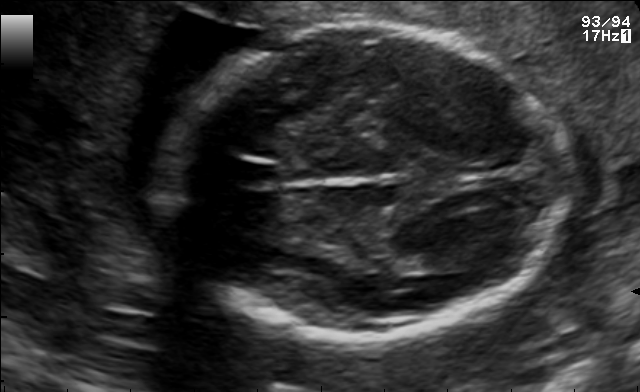
In this fetal brain, trans-thalamic plane, give the bounding box of the lateral ventricle.

[419,248,475,274]